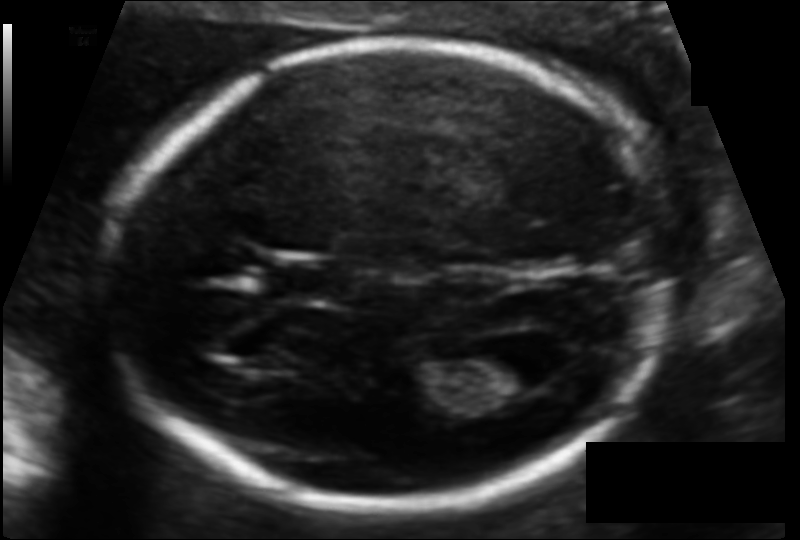
Estimate the fetal head circumference from this 2D ultrasound.

Head circumference: 172.9 mm (image width 82.6 mm).